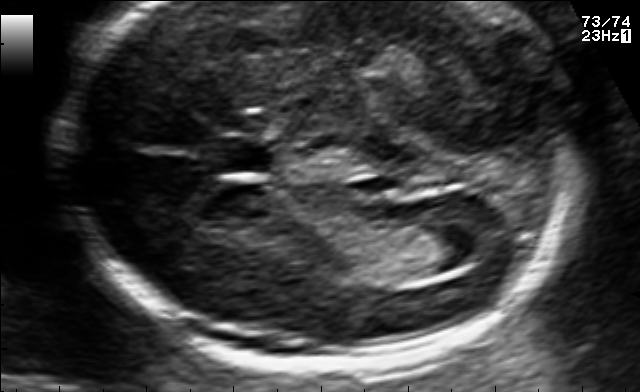
Fetal brain, trans-ventricular plane. Locate the cavum septum pellucidum.

CSP: [201,138,287,172]